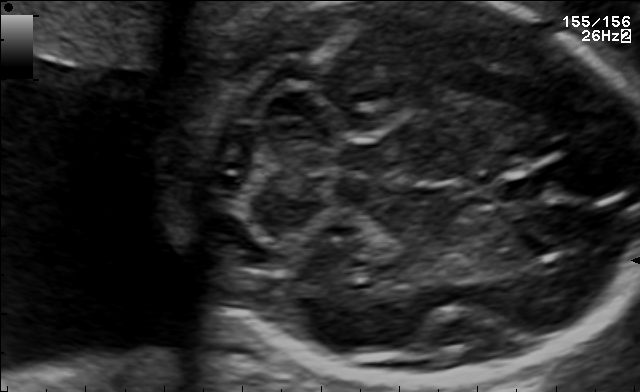
In this fetal brain, trans-cerebellum plane, give bounding boxes for the head outline, cavum septum pellucidum (CSP), and lateral ventricle (LV), where visible.

Head: [180,2,639,381]
CSP: [495,171,549,206]